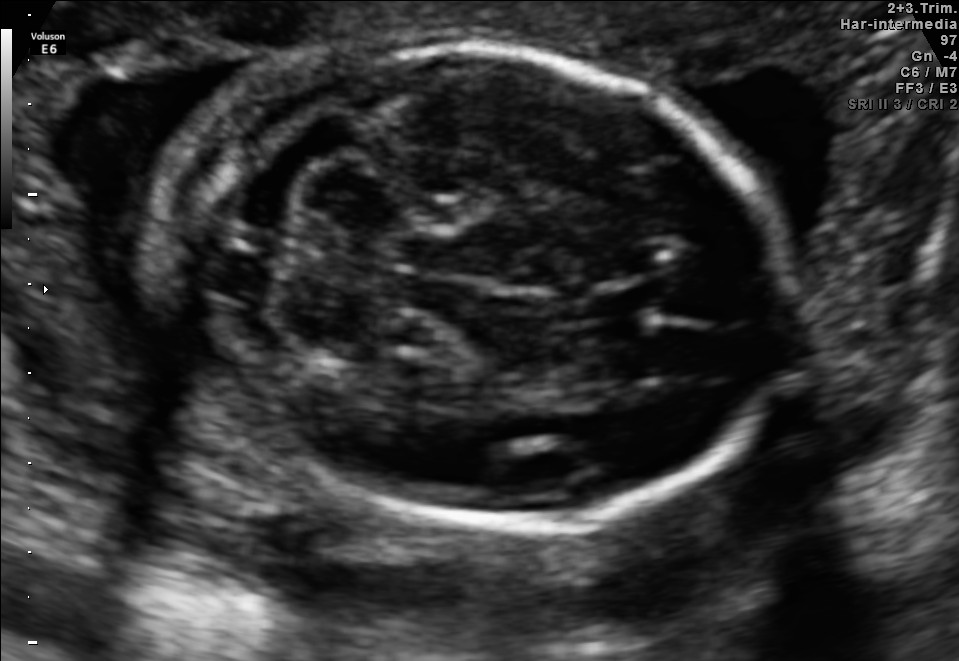
In this fetal brain, trans-cerebellum plane, give the bounding box of the fetal head.

[147,43,790,526]